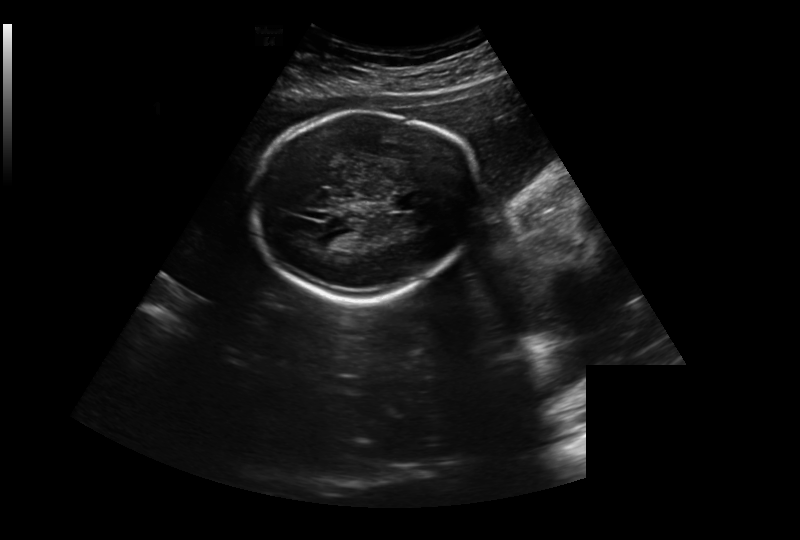
Fetal head ultrasound. Image width: 260.8 mm. Locate the lateral ventricle.

Lateral ventricle: [316,231,354,249]